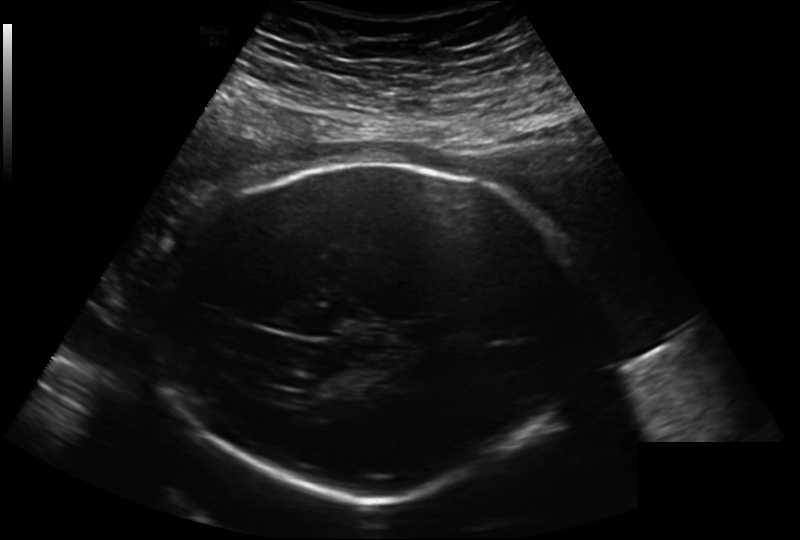
Fetal head ultrasound. Image width: 192.6 mm. Give [x1,y1,x2,y2] bounding boxes for each visible structure among: fetal head, CSP, LV.

Head: [159,163,582,498]